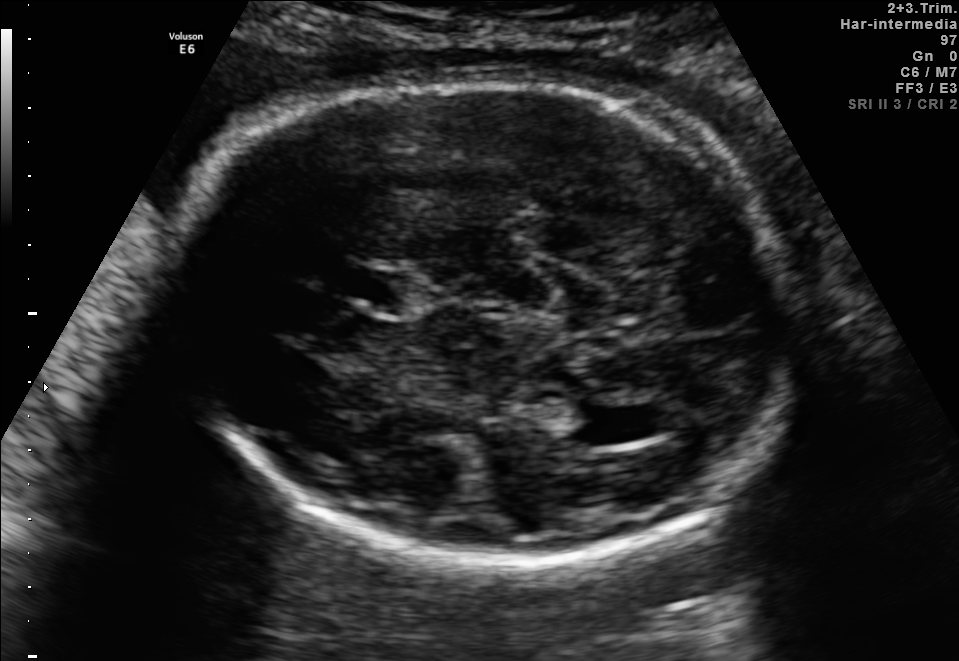
Fetal brain, trans-ventricular plane. Locate the lateral ventricle.

Lateral ventricle: [546,402,625,446]